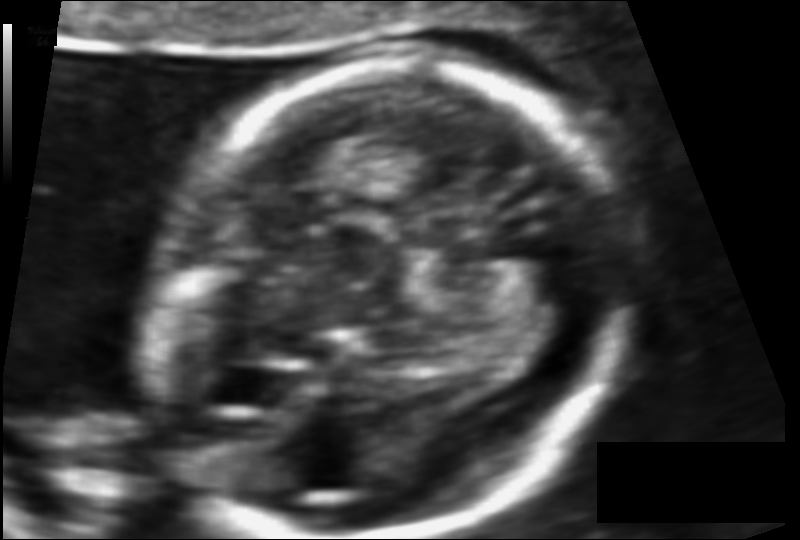
Fetal head ultrasound. Image width: 66.0 mm. Locate the fetal head and, if visible, the cavum septum pellucidum (CSP) and lateral ventricle (LV). Give bounding boxes as [x1,y1,x2,y2].

Head: [143,65,626,536]